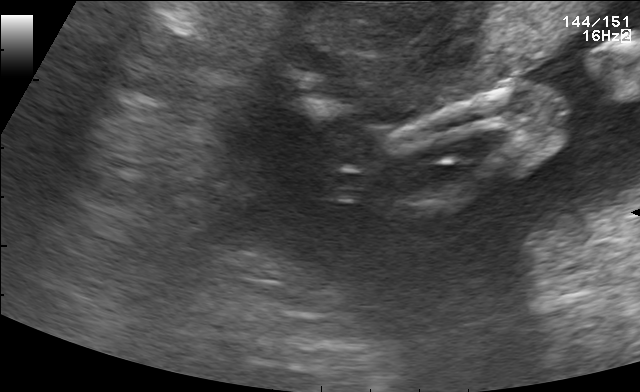
This is a 2D ultrasound frame. Does it show fetal abdomen, fetal brain, fetal femur, fetal thorax, maternal cervix, or other? If it's fetal brain and one of the three standard brain planes (trans-thalamic, trans-cerebellum, trans-ventricular), name which.

Other